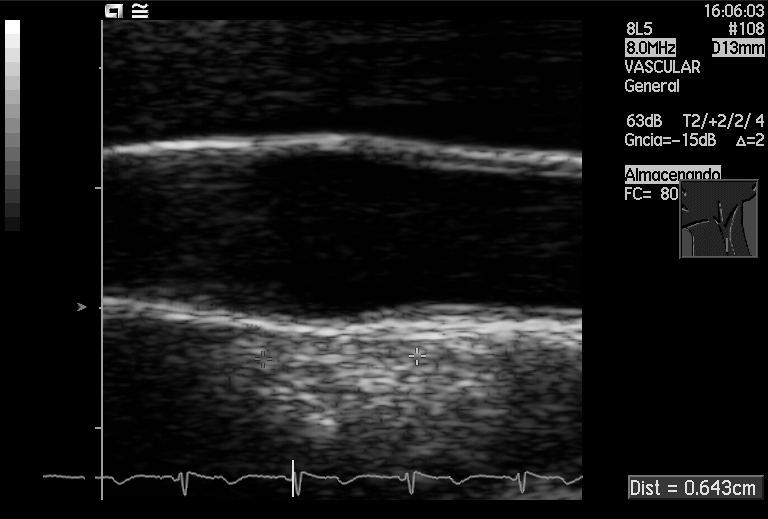
Classify this ultrasound image as one of these — fetal abdomen, fetal brain, fetal femur, fetal thorax, maternal cervix, or other. If it's fetal brain and one of the three standard brain planes (trans-thalamic, trans-cerebellum, trans-ventricular), name which.

Other